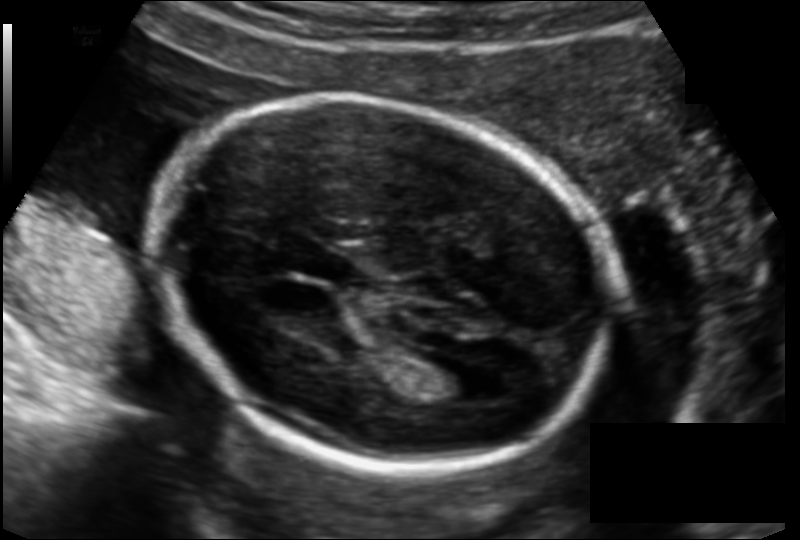
What is the fetal head circumference? Image width is 107.7 mm.

180.3 mm